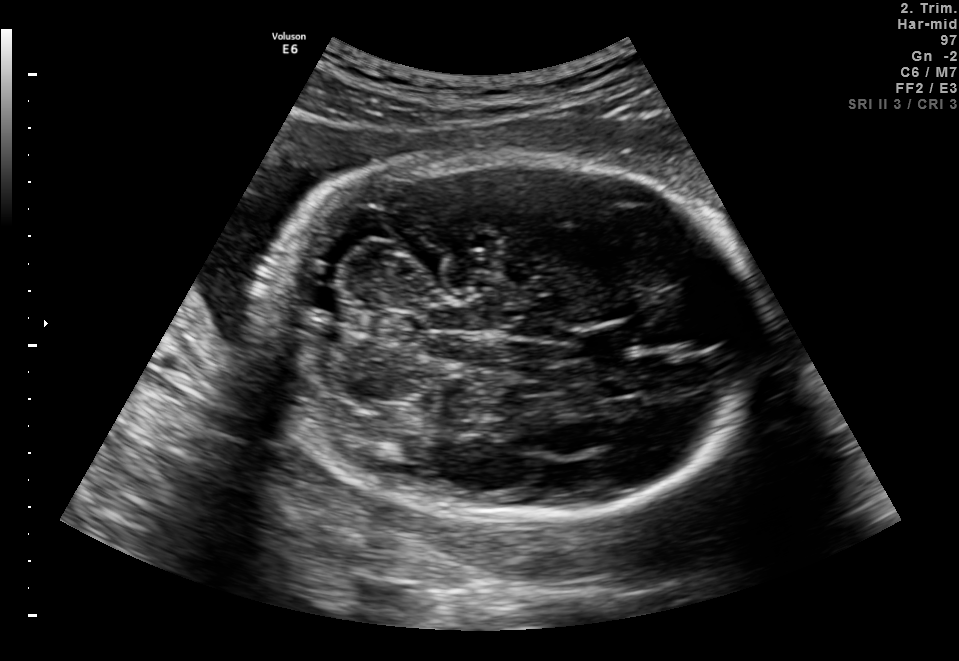
Fetal brain, trans-cerebellum plane. Where is the fetal head?

Head bounding box: [265,151,760,526]